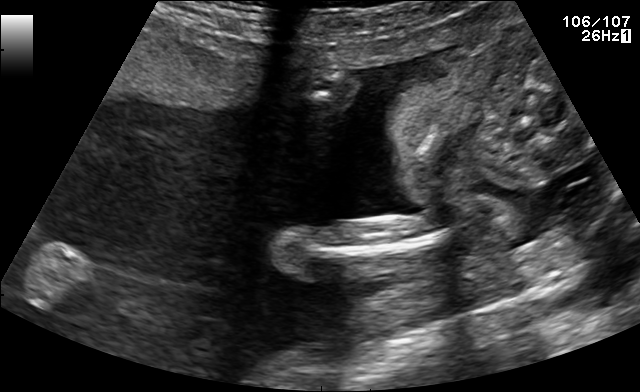
Classify this ultrasound image as one of these — fetal abdomen, fetal brain, fetal femur, fetal thorax, maternal cervix, or other. If it's fetal brain and one of the three standard brain planes (trans-thalamic, trans-cerebellum, trans-ventricular), name which.

Other